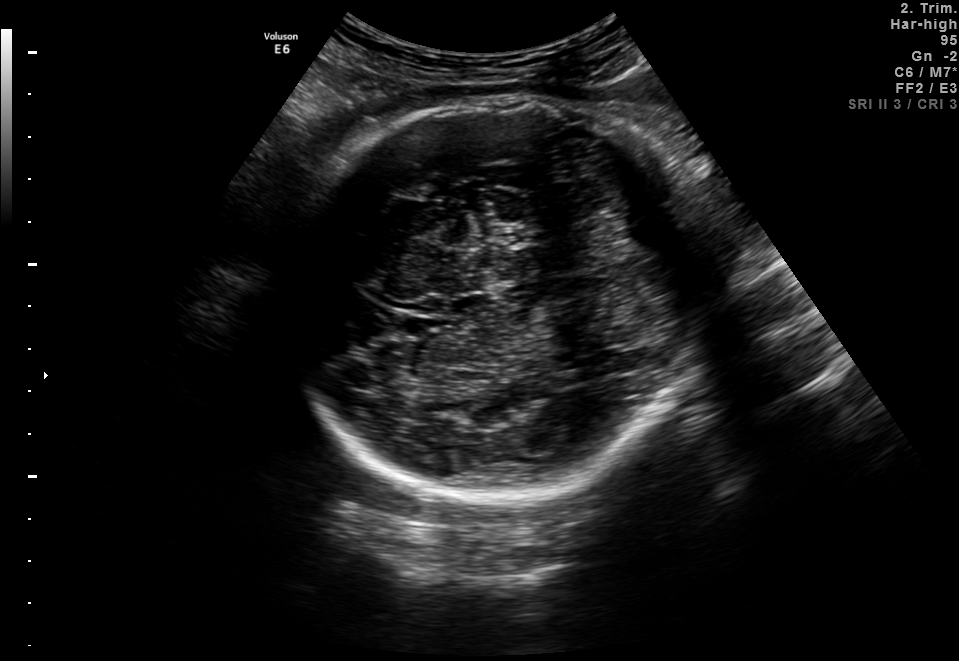
Fetal brain, trans-thalamic plane. Locate the fetal head.

Head: [281,99,706,496]